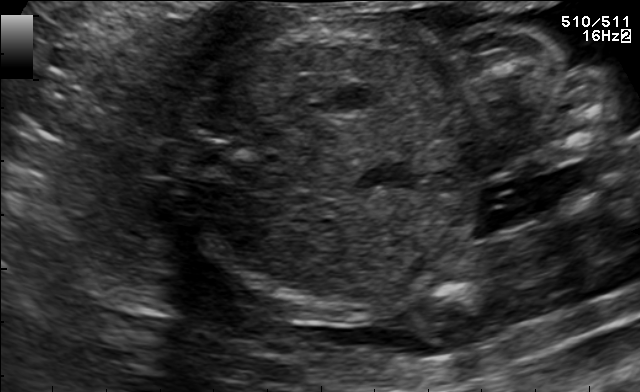
This is a 2D ultrasound frame. Does it show fetal abdomen, fetal brain, fetal femur, fetal thorax, maternal cervix, or other? If it's fetal brain and one of the three standard brain planes (trans-thalamic, trans-cerebellum, trans-ventricular), name which.

Fetal abdomen